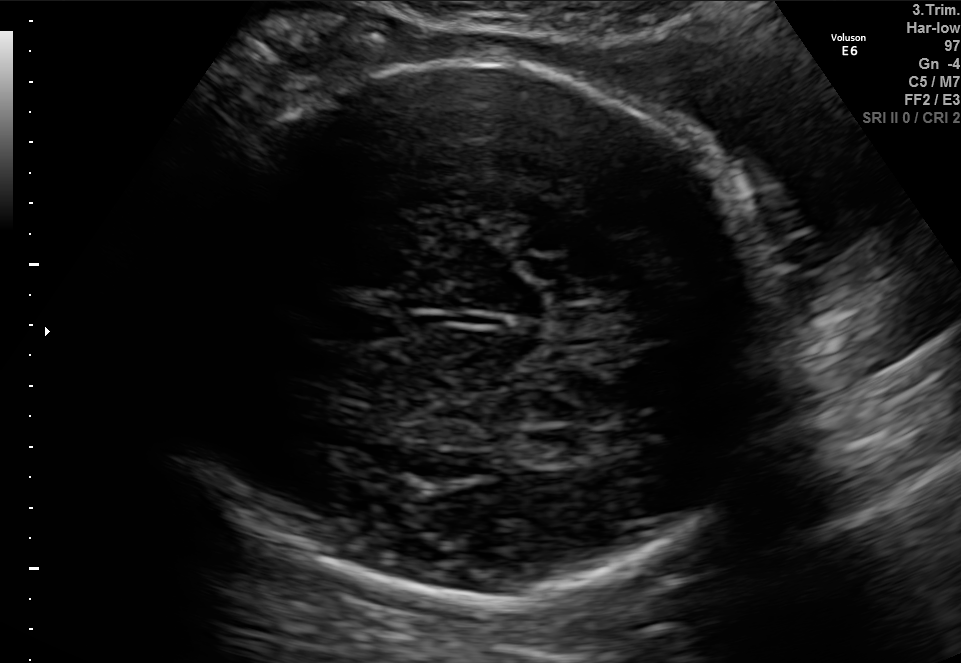
Fetal brain, trans-thalamic plane. Where is the lateral ventricle?

Lateral ventricle bounding box: [505,424,586,470]